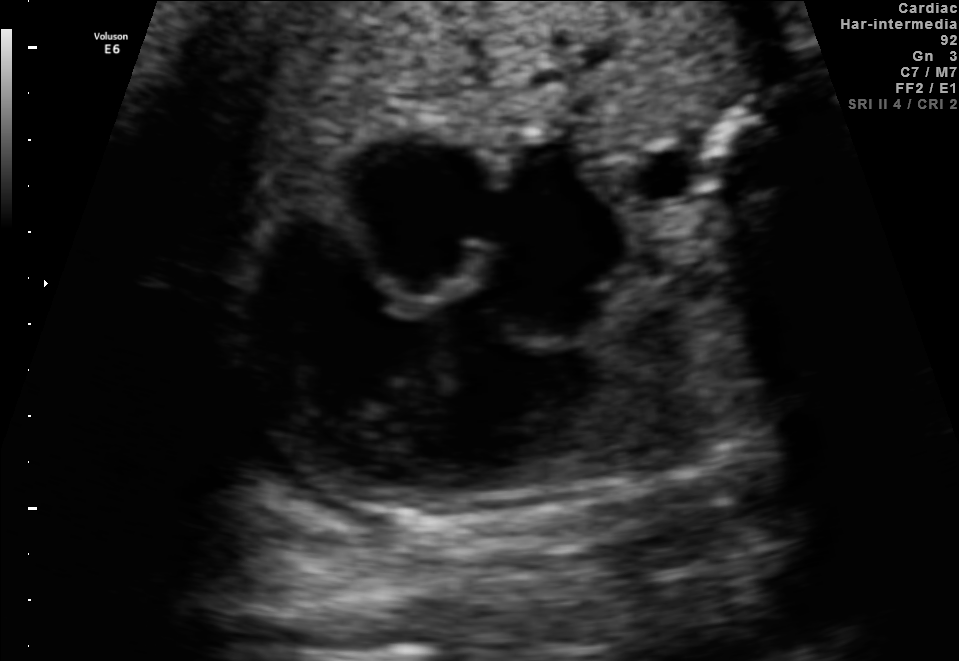
Identify the standard plane in this ultrasound image: fetal abdomen, fetal brain, fetal femur, fetal thorax, maternal cervix, or other. If it's fetal brain and one of the three standard brain planes (trans-thalamic, trans-cerebellum, trans-ventricular), name which.

Fetal thorax